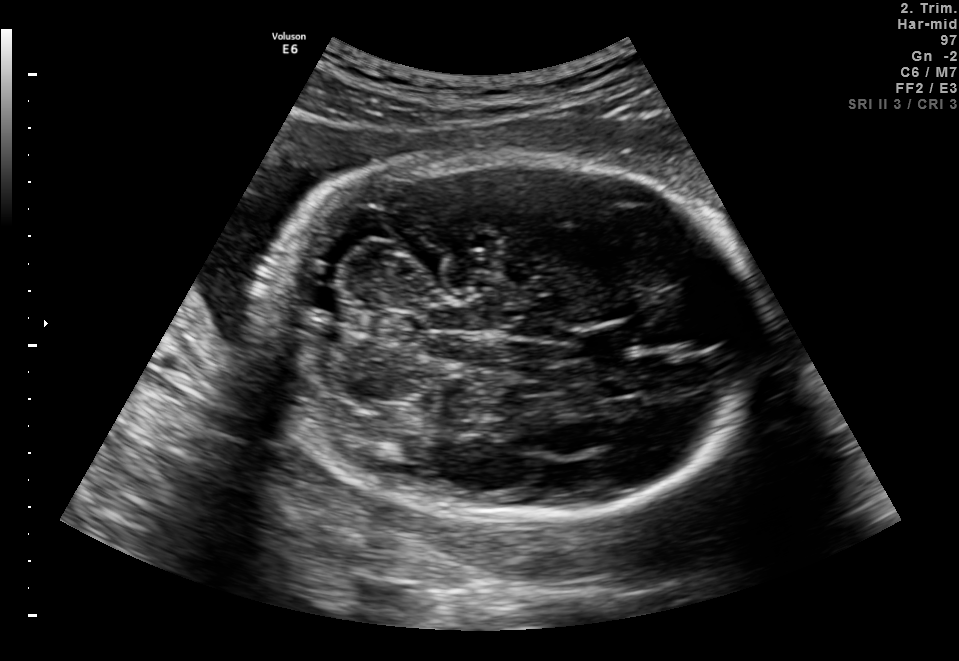
Fetal brain, trans-cerebellum plane. Where is the cavum septum pellucidum?

CSP bounding box: [568,318,638,362]